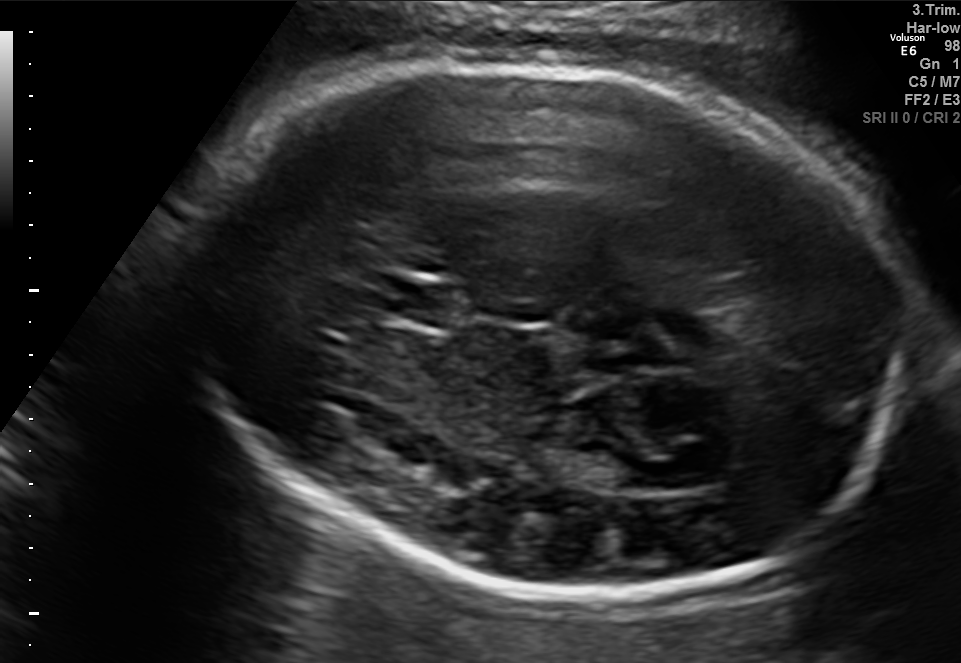
Fetal brain, trans-thalamic plane. Locate the fetal head.

Head: [178,62,927,593]